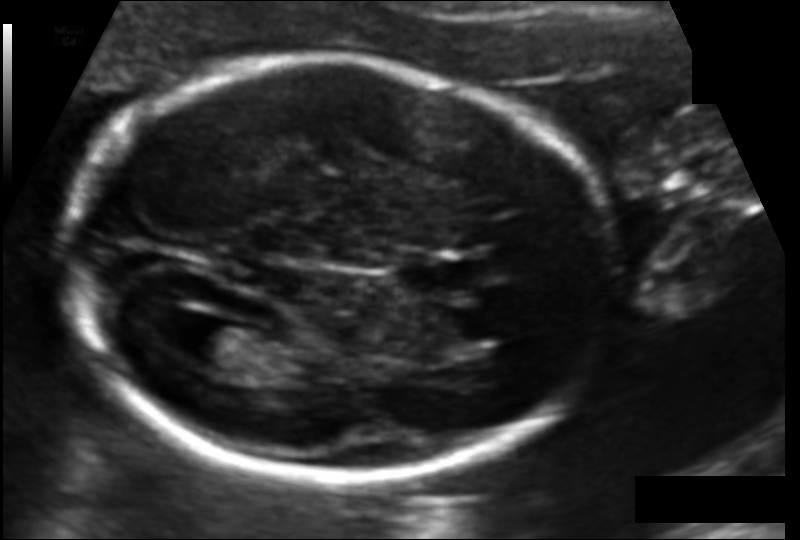
Estimate the fetal head circumference from this 2D ultrasound. Image width: 91.0 mm.

Head circumference: 177.8 mm.